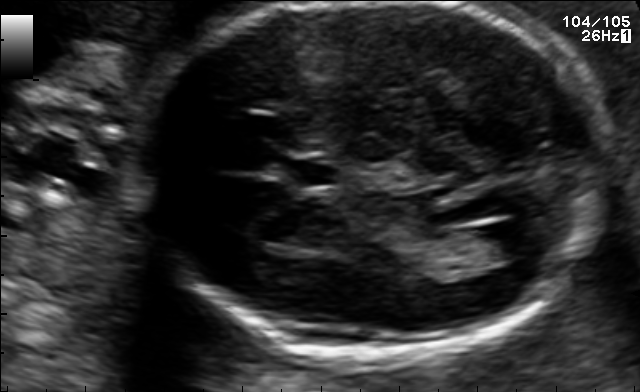
In this fetal brain, trans-ventricular plane, give the bounding box of the cavum septum pellucidum.

[283,156,339,192]